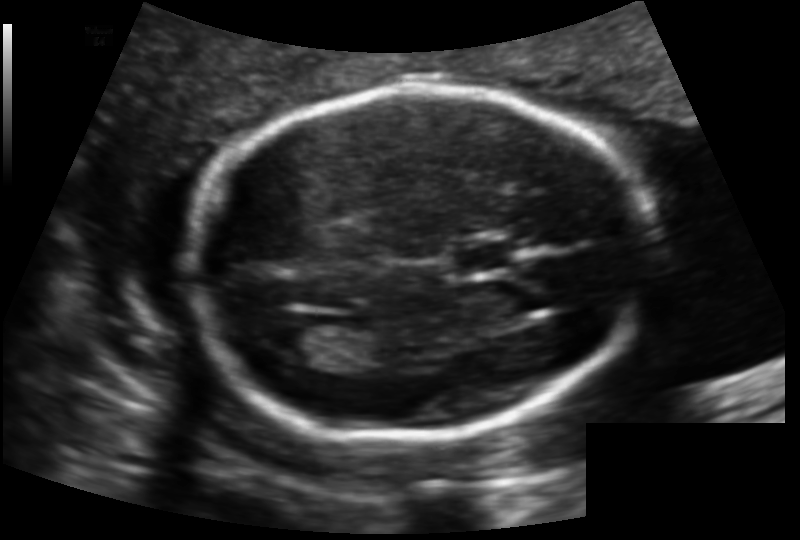
Fetal head ultrasound. Image width: 103.4 mm. Where is the fetal head?

Head bounding box: [189,86,652,435]